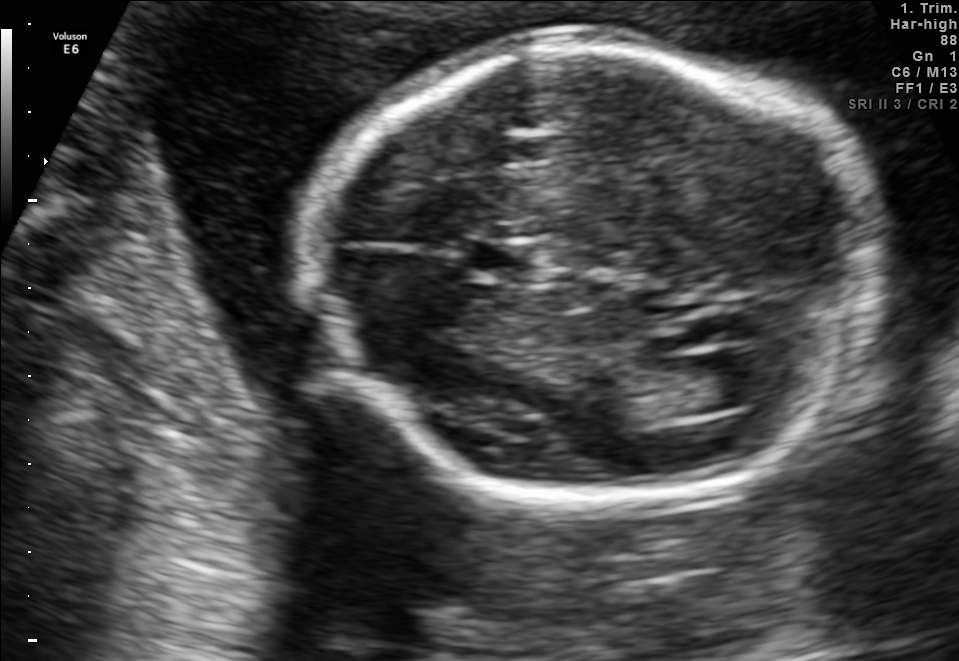
In this fetal brain, trans-ventricular plane, give the bounding box of the cavum septum pellucidum.

[471,241,539,282]